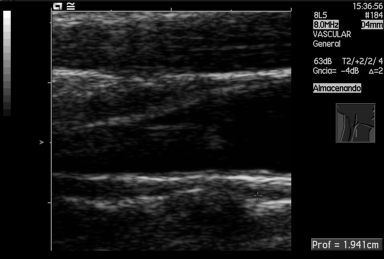
Which standard ultrasound plane is shown: fetal abdomen, fetal brain, fetal femur, fetal thorax, maternal cervix, or other? If it's fetal brain and one of the three standard brain planes (trans-thalamic, trans-cerebellum, trans-ventricular), name which.

Other